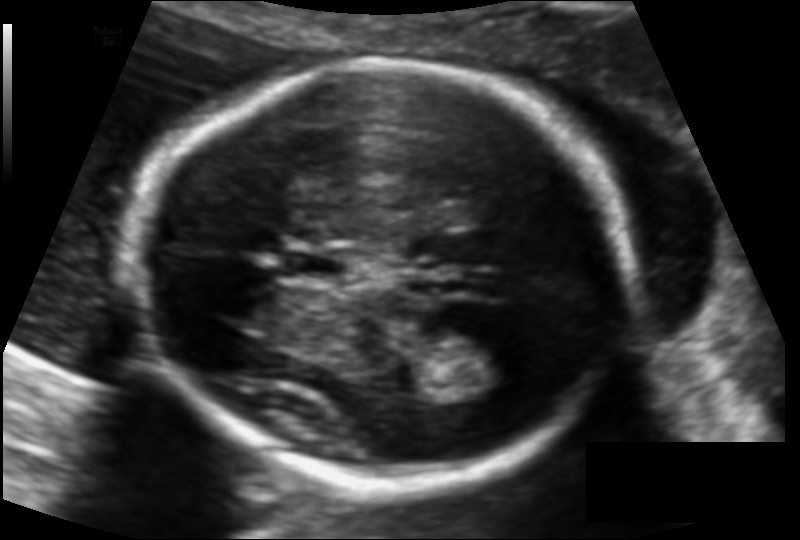
What is the fetal head circumference? Image width is 90.8 mm.

171.2 mm